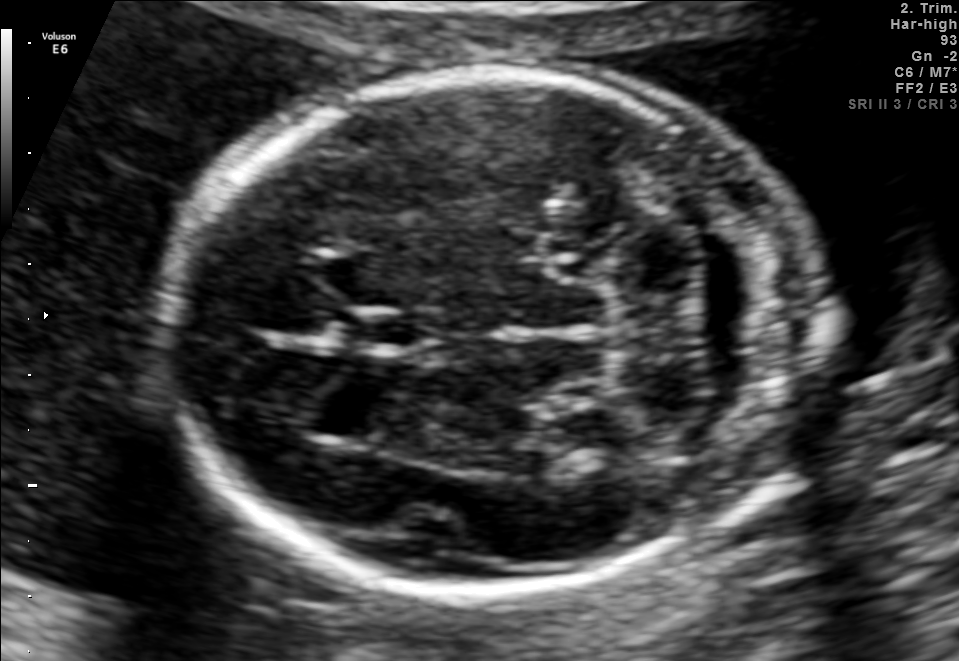
Fetal brain, trans-cerebellum plane. Locate the fetal head and, if visible, the cavum septum pellucidum (CSP) and lateral ventricle (LV). Give bounding boxes as [x1,y1,x2,y2].

Head: [167,74,818,595]
CSP: [342,311,429,350]